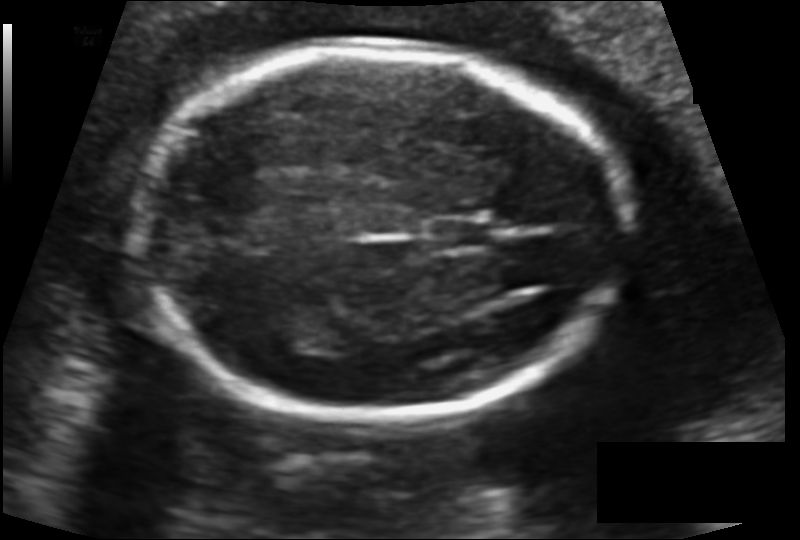
Fetal head ultrasound. Image width: 98.1 mm. Locate the fetal head and, if visible, the cavum septum pellucidum (CSP) and lateral ventricle (LV). Give bounding boxes as [x1,y1,x2,y2].

Head: [134,51,626,417]